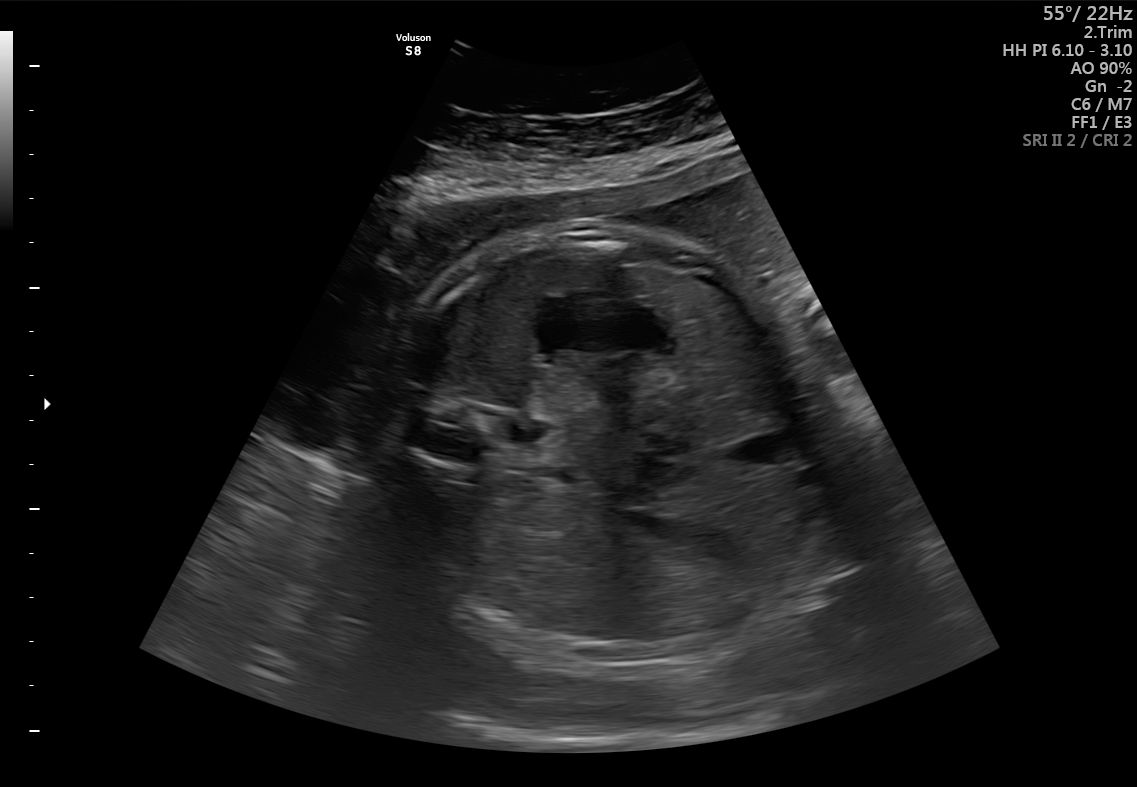
This is a 2D ultrasound frame. Does it show fetal abdomen, fetal brain, fetal femur, fetal thorax, maternal cervix, or other? If it's fetal brain and one of the three standard brain planes (trans-thalamic, trans-cerebellum, trans-ventricular), name which.

Other